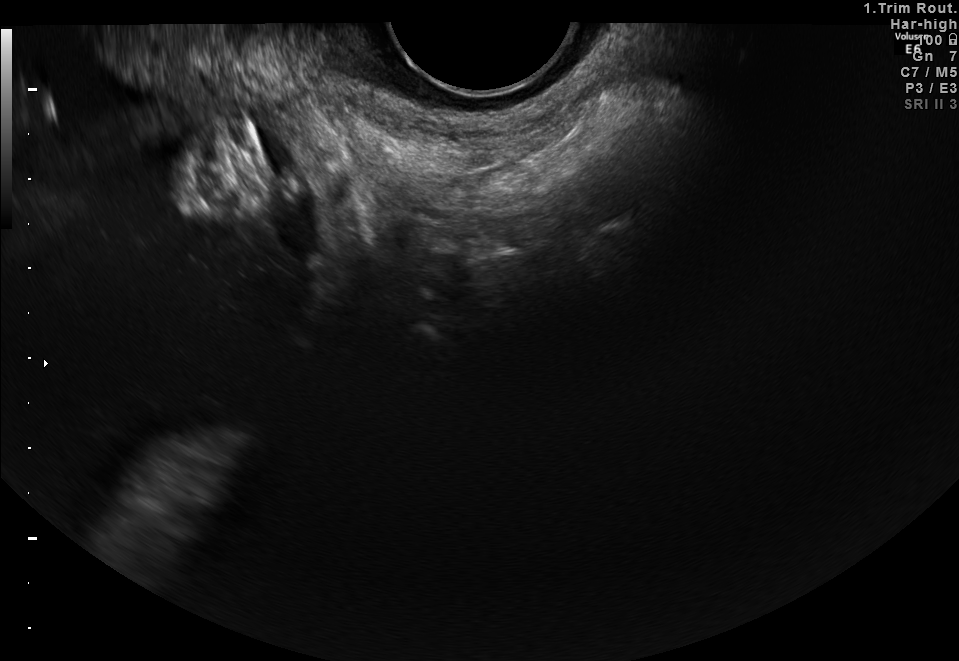
This is a 2D ultrasound frame. Does it show fetal abdomen, fetal brain, fetal femur, fetal thorax, maternal cervix, or other? If it's fetal brain and one of the three standard brain planes (trans-thalamic, trans-cerebellum, trans-ventricular), name which.

Maternal cervix